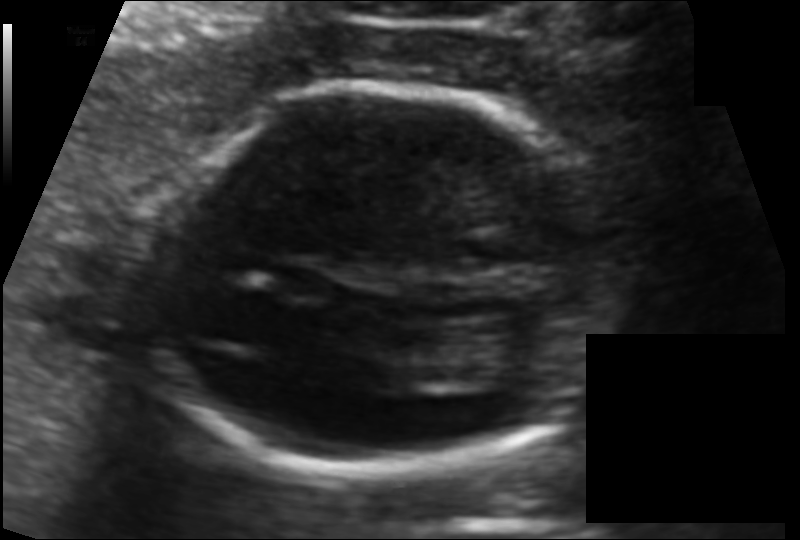
Fetal head ultrasound. Image width: 80.1 mm. Where is the fetal head?

Head bounding box: [143,86,612,474]